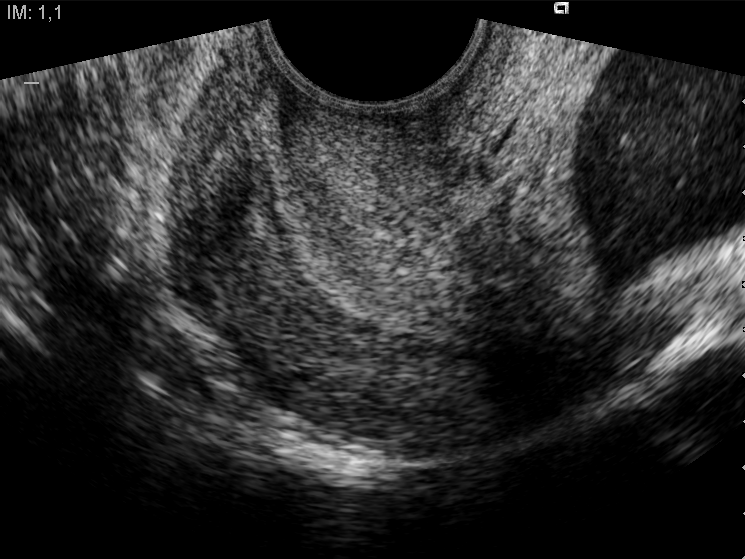
Which standard ultrasound plane is shown: fetal abdomen, fetal brain, fetal femur, fetal thorax, maternal cervix, or other? If it's fetal brain and one of the three standard brain planes (trans-thalamic, trans-cerebellum, trans-ventricular), name which.

Maternal cervix